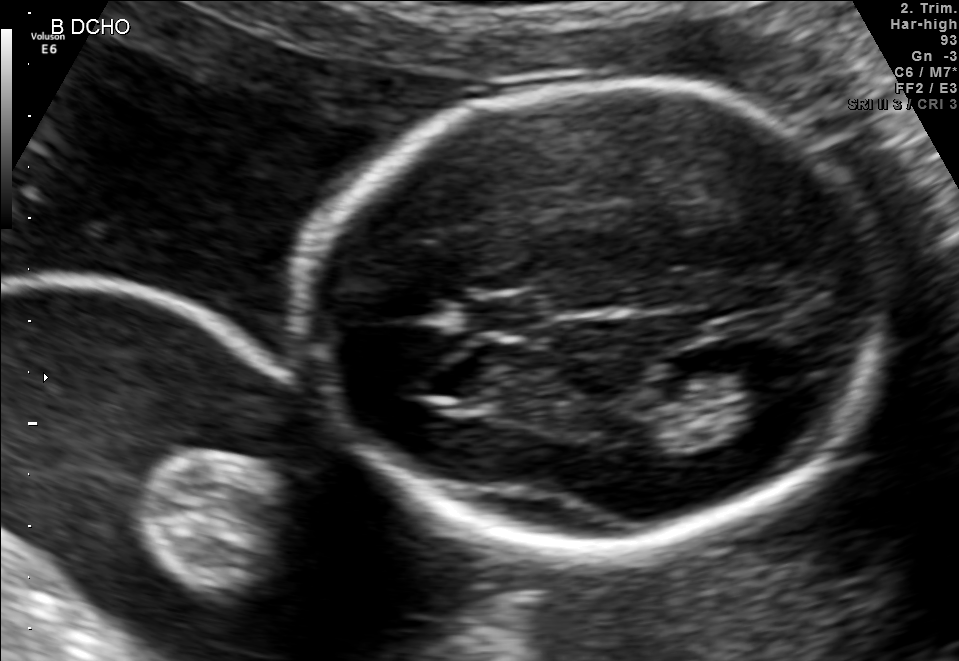
Fetal brain, trans-thalamic plane. Where is the cavum septum pellucidum?

CSP bounding box: [463,293,543,334]